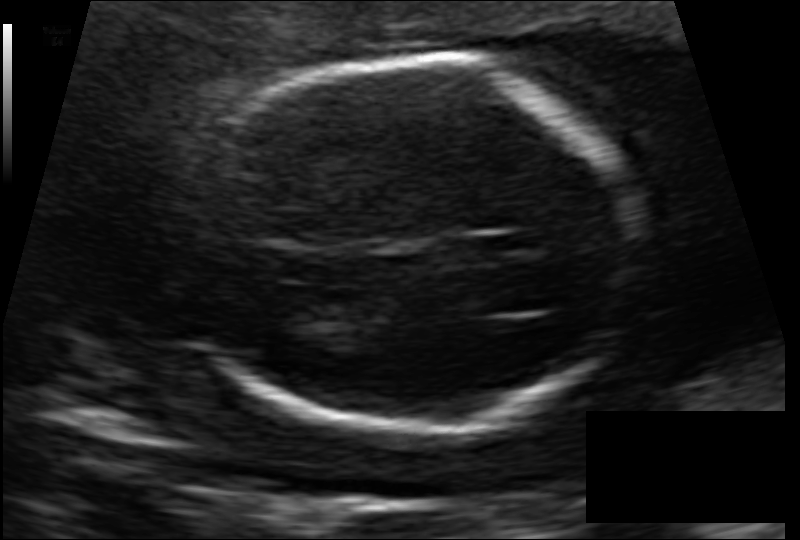
From this fetal ultrasound, estimate the head circumference (image width 103.2 mm).

Head circumference: 173.8 mm.